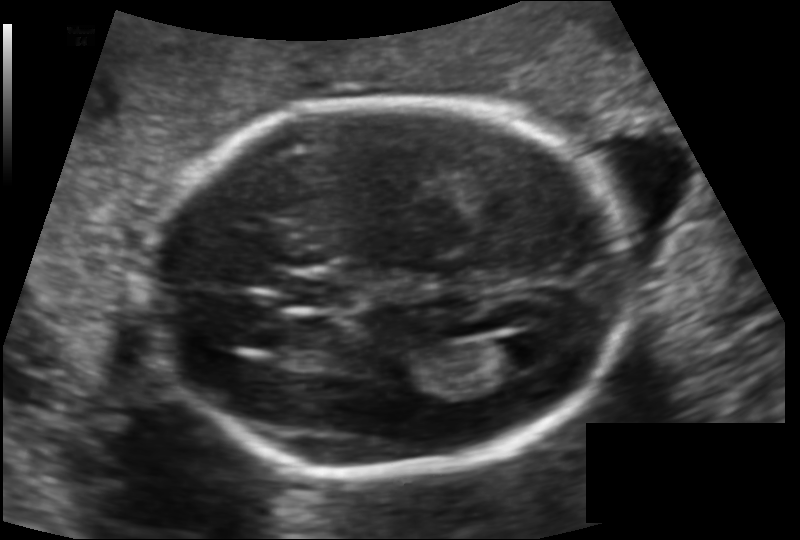
Fetal head ultrasound. Image width: 100.1 mm. Where is the fetal head?

Head bounding box: [149,101,624,476]